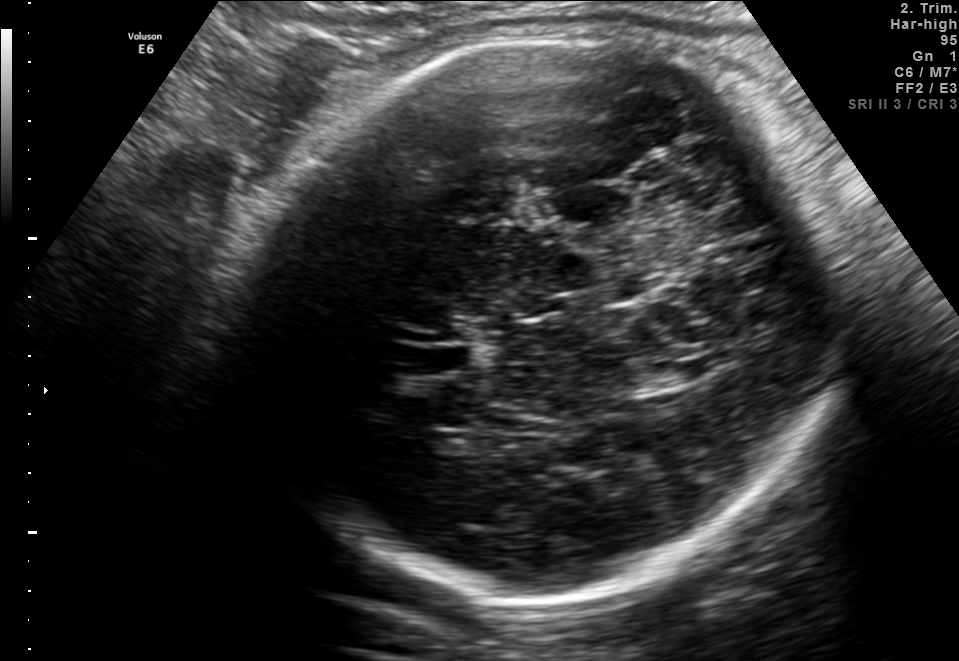
Fetal brain, trans-thalamic plane. Locate the fetal head.

Head: [231,37,842,602]